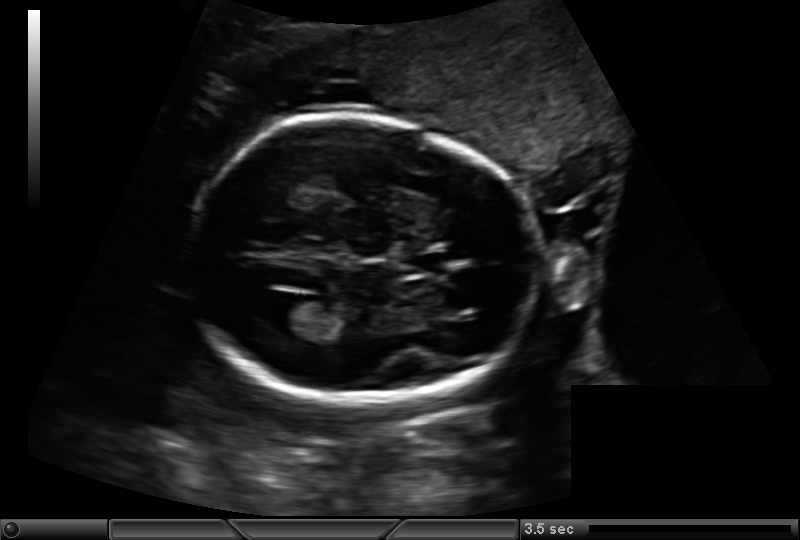
Fetal head ultrasound. Image width: 126.8 mm. Where is the cavum septum pellucidum?

CSP bounding box: [409,250,450,274]